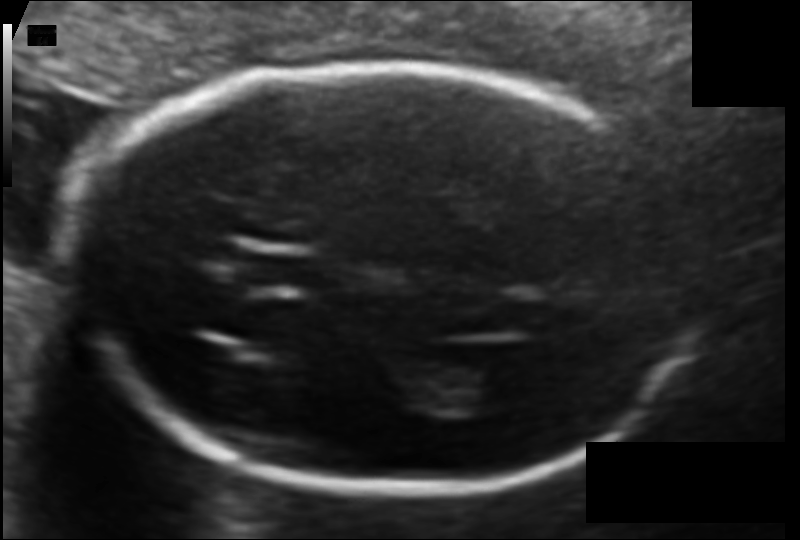
Fetal head ultrasound. Image width: 82.7 mm. Locate the lateral ventricle.

Lateral ventricle: [433,349,527,415]